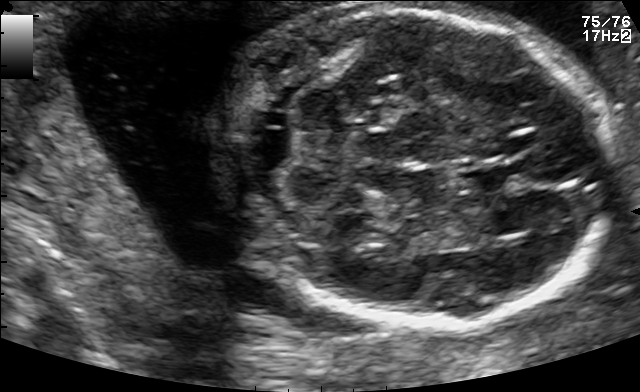
Fetal brain, trans-cerebellum plane. Locate the fetal head.

Head: [219,5,617,328]